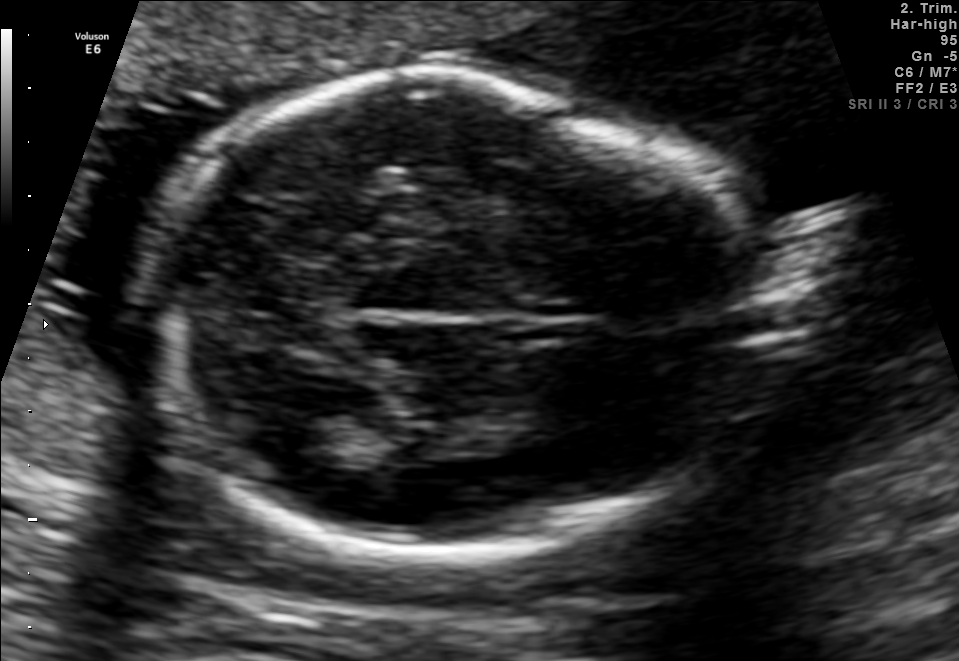
Classify this ultrasound image as one of these — fetal abdomen, fetal brain, fetal femur, fetal thorax, maternal cervix, or other. If it's fetal brain and one of the three standard brain planes (trans-thalamic, trans-cerebellum, trans-ventricular), name which.

Fetal brain (trans-thalamic plane)